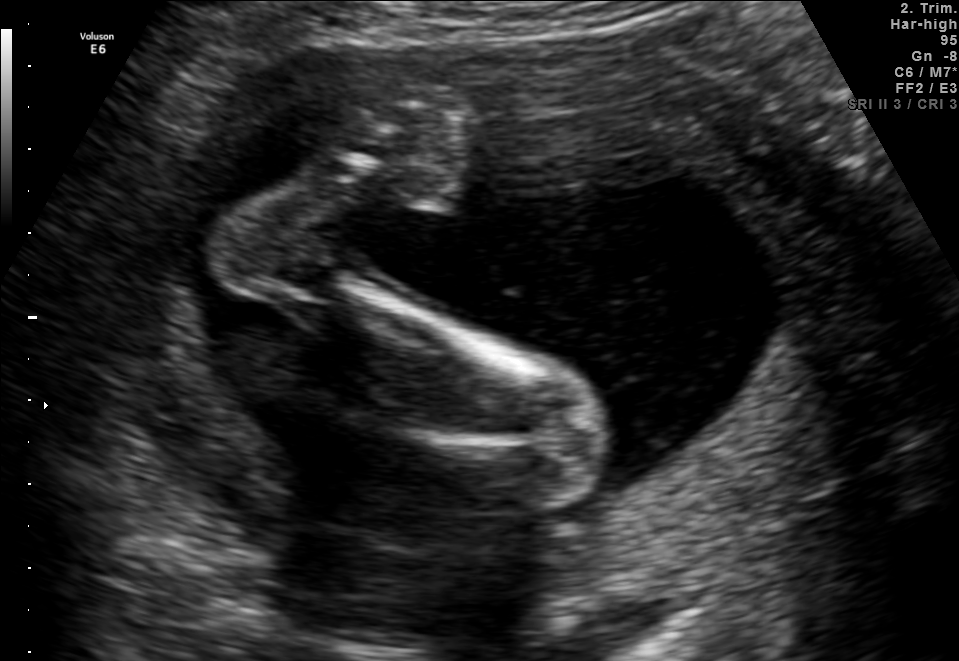
Identify the standard plane in this ultrasound image: fetal abdomen, fetal brain, fetal femur, fetal thorax, maternal cervix, or other. If it's fetal brain and one of the three standard brain planes (trans-thalamic, trans-cerebellum, trans-ventricular), name which.

Other